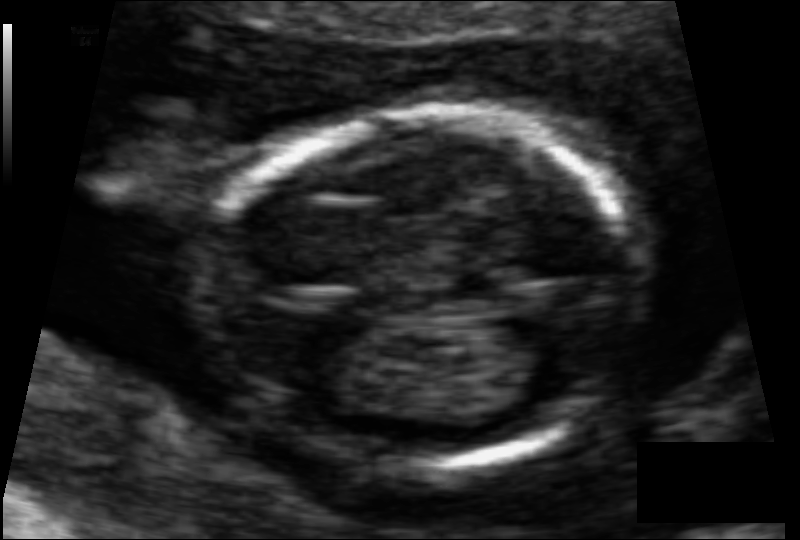
In this fetal head ultrasound, give the bounding box of the fetal head. Image width: 52.3 mm.

[206,109,642,475]